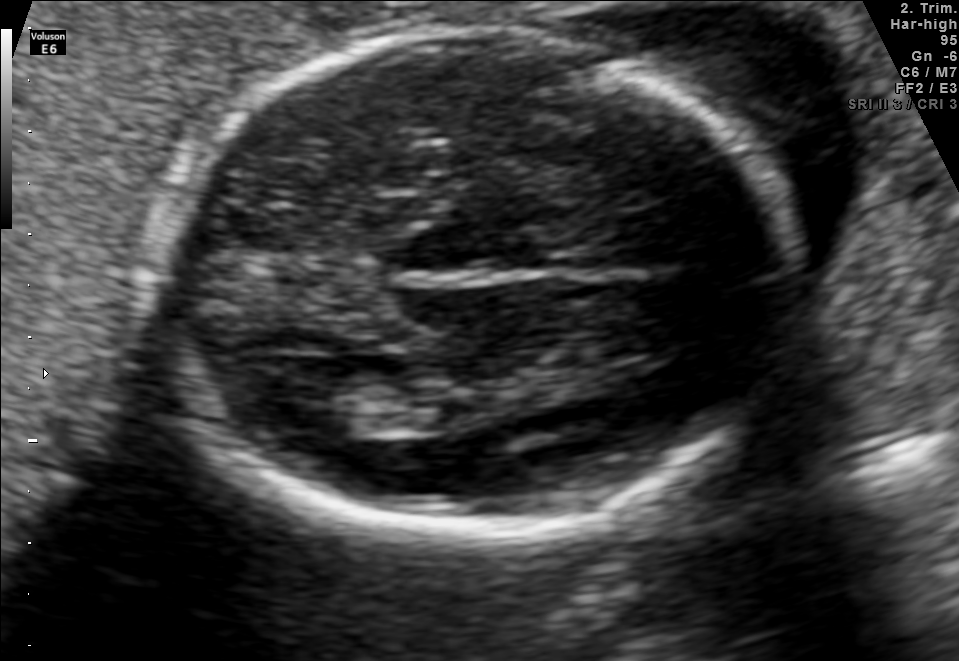
Fetal brain, trans-thalamic plane. Locate the fetal head and, if visible, the cavum septum pellucidum (CSP) and lateral ventricle (LV). Give bounding boxes as [x1,y1,x2,y2].

Head: [157,32,802,531]
Lateral ventricle: [276,376,387,438]